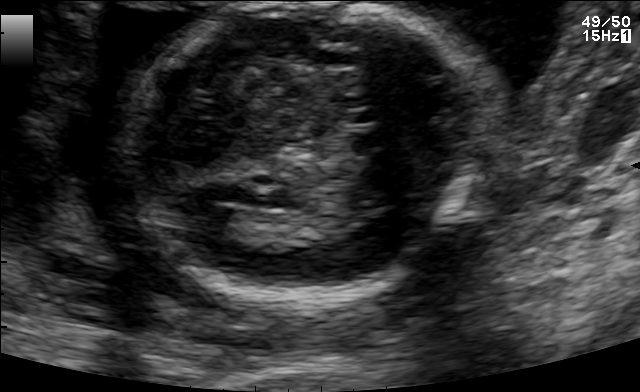
Fetal brain, trans-thalamic plane. Locate the lateral ventricle.

Lateral ventricle: [195,203,257,245]